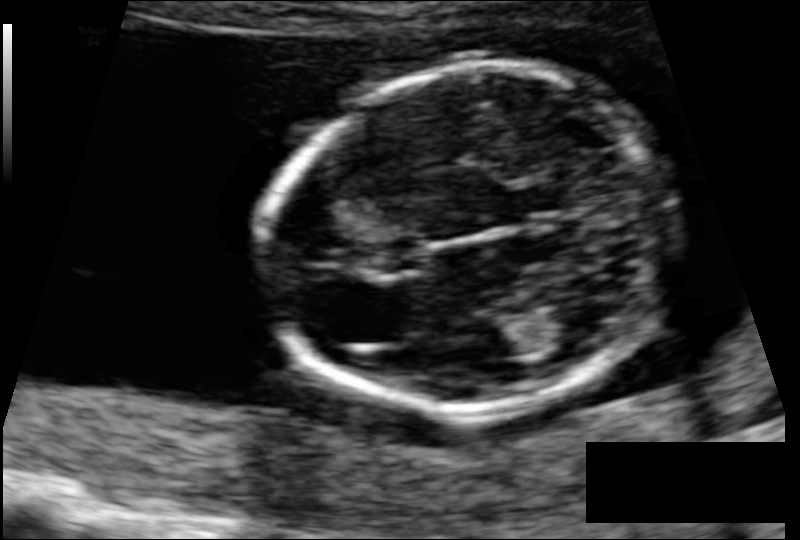
Fetal head ultrasound. Image width: 70.5 mm. Give [x1,y1,x2,y2] bounding boxes for each visible structure among: fetal head, CSP, LV.

Head: [263,68,674,418]
Lateral ventricle: [537,300,608,351]